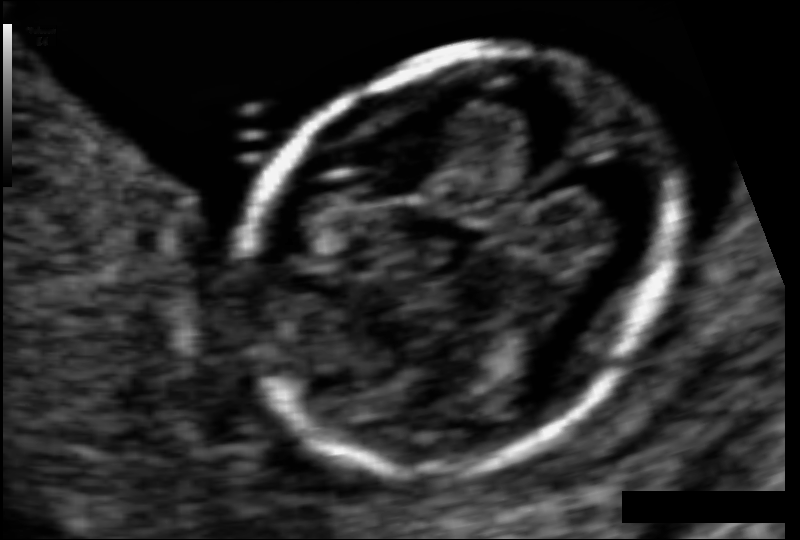
What is the fetal head circumference? Image width is 48.5 mm.

83.4 mm